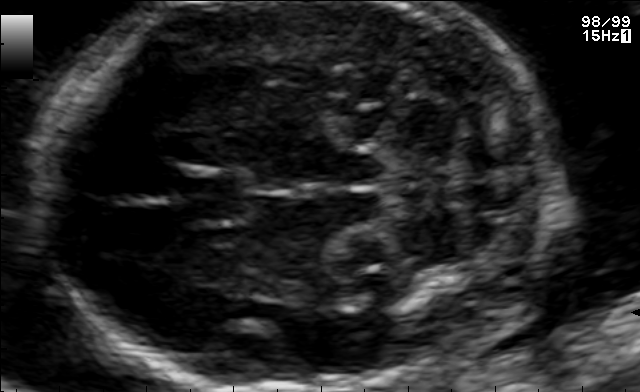
Fetal brain, trans-cerebellum plane. Where is the cavum septum pellucidum?

CSP bounding box: [178,171,248,224]